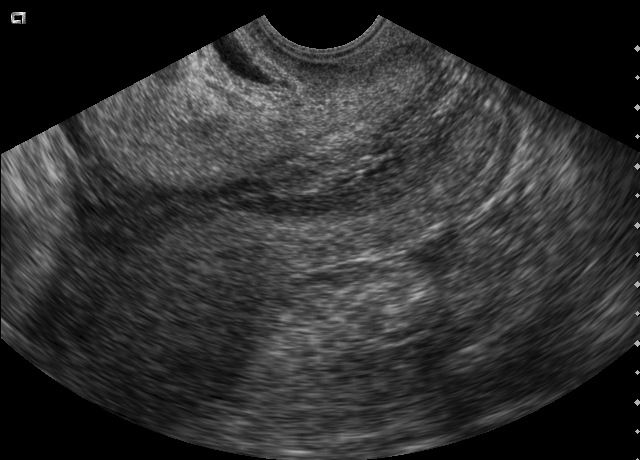
Classify this ultrasound image as one of these — fetal abdomen, fetal brain, fetal femur, fetal thorax, maternal cervix, or other. If it's fetal brain and one of the three standard brain planes (trans-thalamic, trans-cerebellum, trans-ventricular), name which.

Maternal cervix